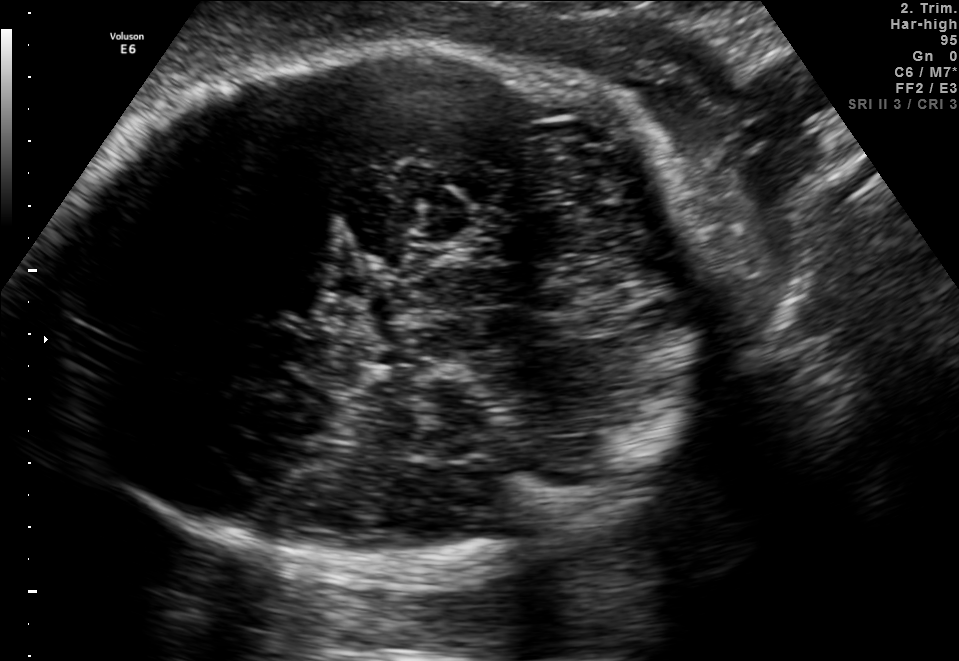
In this fetal brain, trans-thalamic plane, give bounding boxes for the head outline, cavum septum pellucidum (CSP), and lateral ventricle (LV), where visible.

Head: [57,44,700,565]